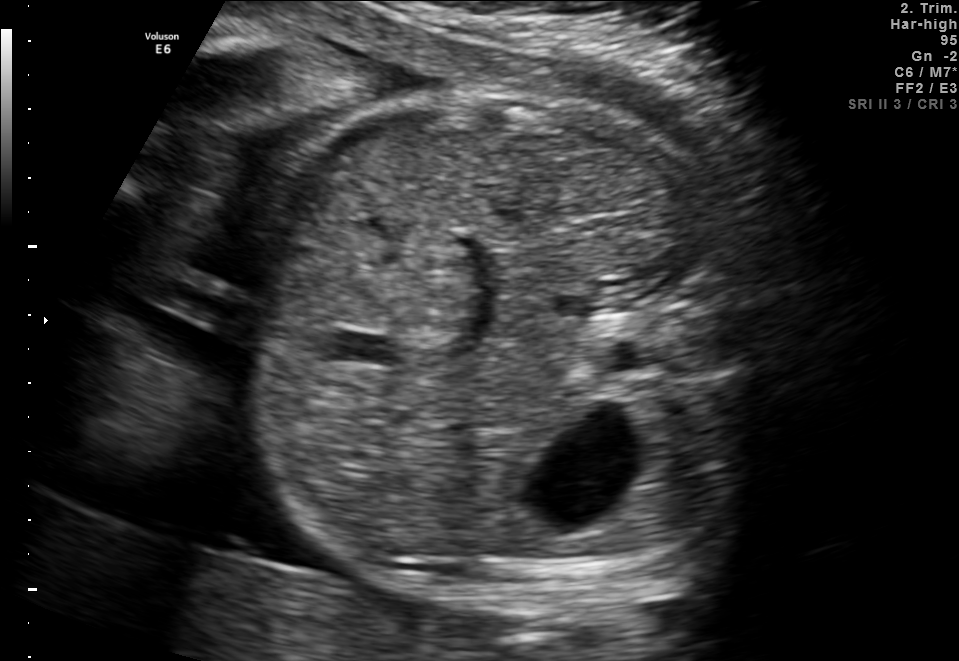
Which standard ultrasound plane is shown: fetal abdomen, fetal brain, fetal femur, fetal thorax, maternal cervix, or other? If it's fetal brain and one of the three standard brain planes (trans-thalamic, trans-cerebellum, trans-ventricular), name which.

Fetal abdomen